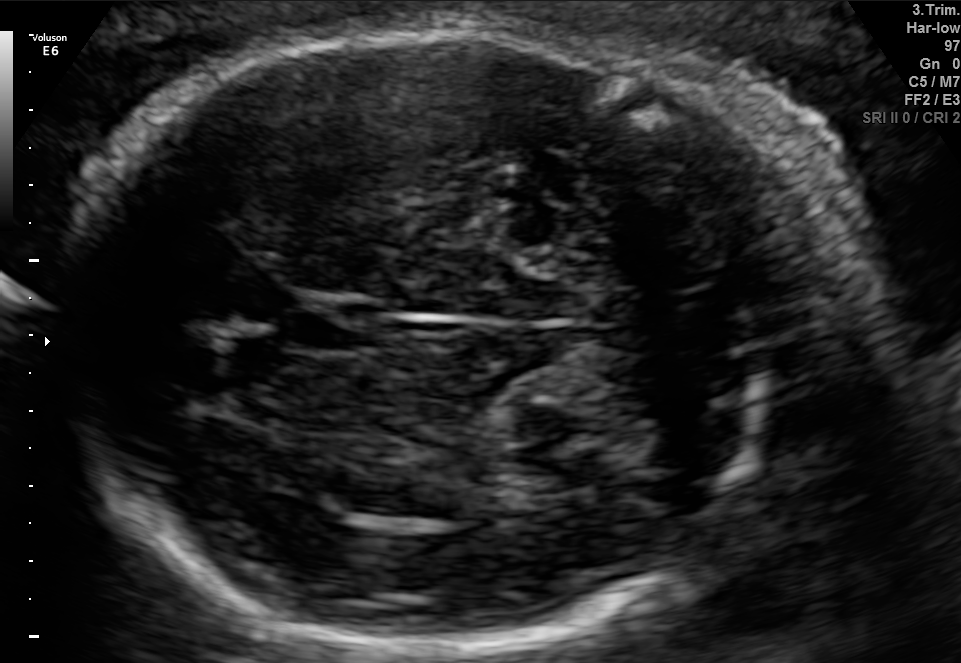
Fetal brain, trans-cerebellum plane. Where is the fetal head?

Head bounding box: [61,26,816,643]